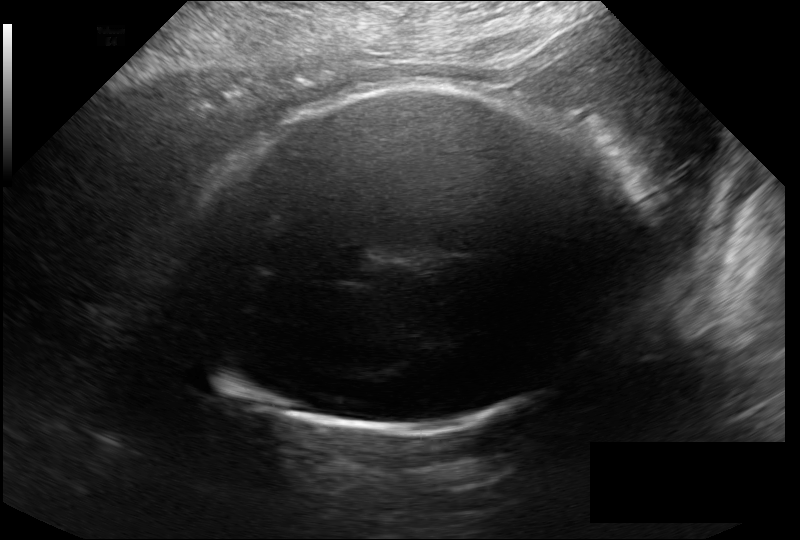
In this fetal head ultrasound, give the bounding box of the fetal head. Image width: 196.8 mm.

[182,84,642,431]